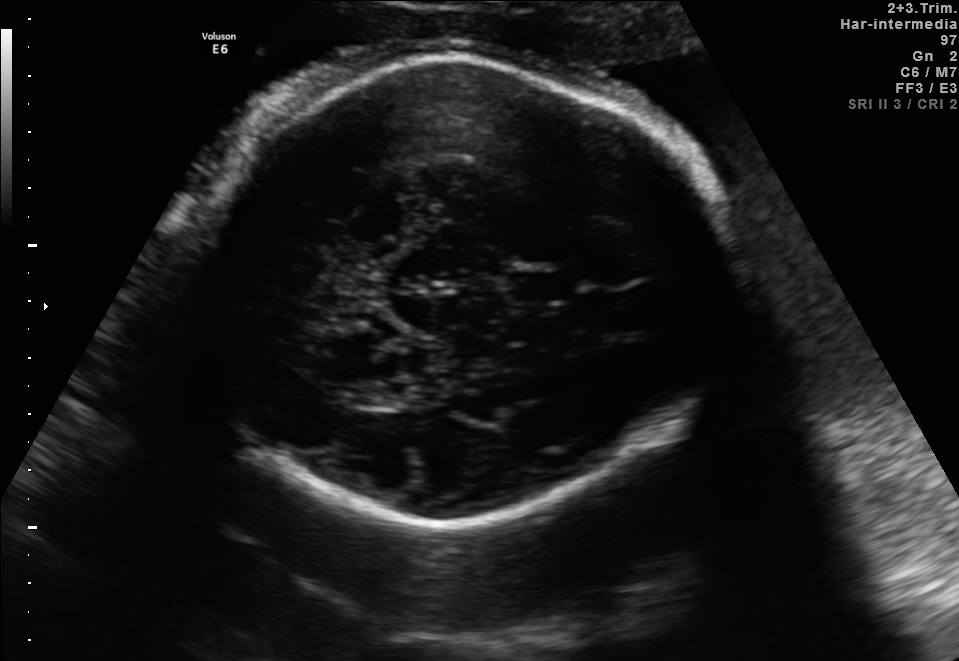
Fetal brain, trans-thalamic plane. Locate the cavum septum pellucidum.

CSP: [506,273,568,300]